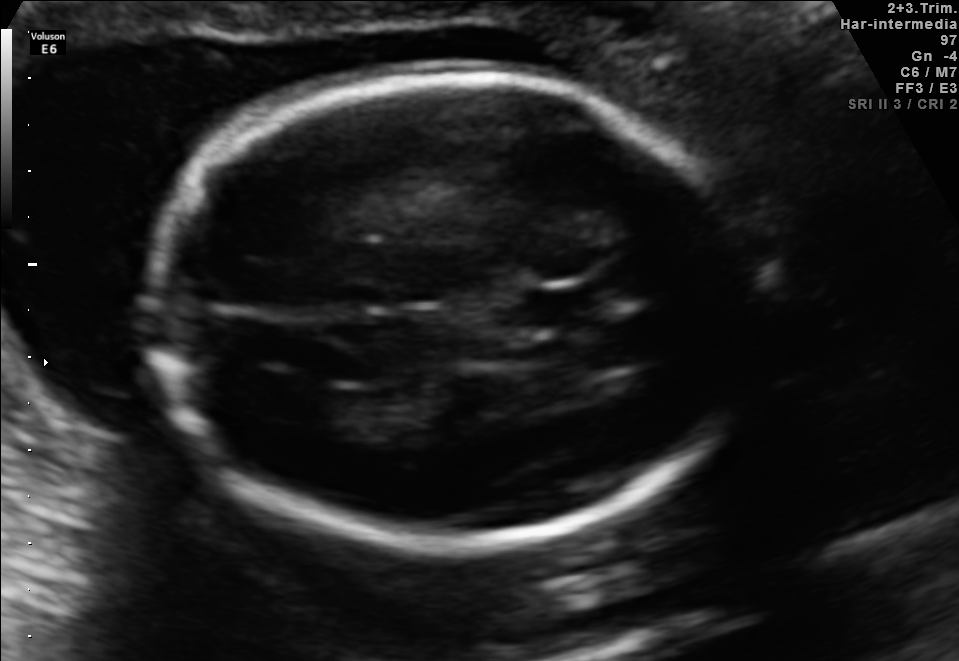
Which standard ultrasound plane is shown: fetal abdomen, fetal brain, fetal femur, fetal thorax, maternal cervix, or other? If it's fetal brain and one of the three standard brain planes (trans-thalamic, trans-cerebellum, trans-ventricular), name which.

Fetal brain (trans-ventricular plane)